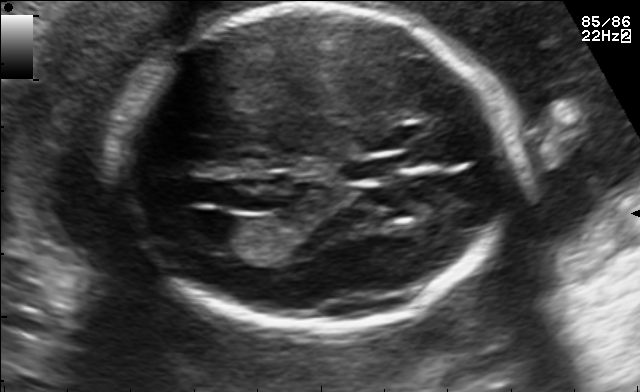
Fetal brain, trans-ventricular plane. Give [x1,y1,x2,y2] bounding boxes for each visible structure among: fetal head, CSP, LV.

Head: [118,2,518,337]
CSP: [338,149,420,186]
Lateral ventricle: [169,206,251,256]